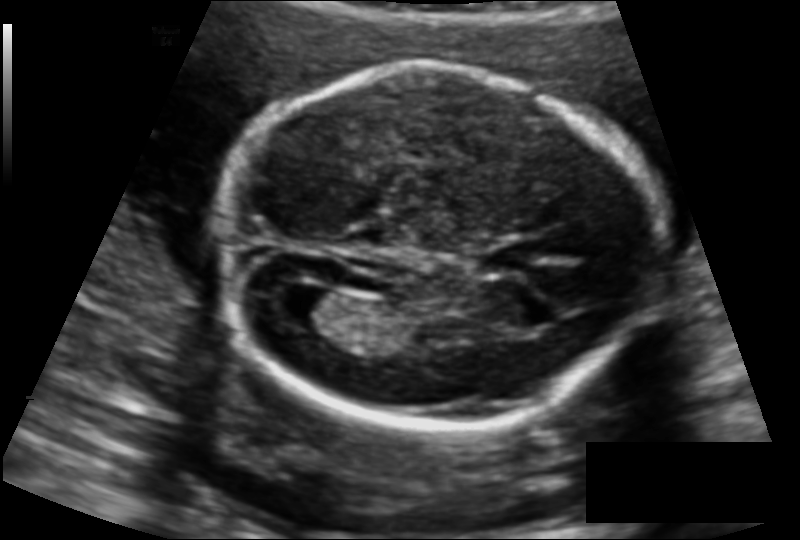
Fetal head ultrasound. Image width: 101.8 mm. Where is the cavum septum pellucidum?

CSP bounding box: [484,242,539,274]